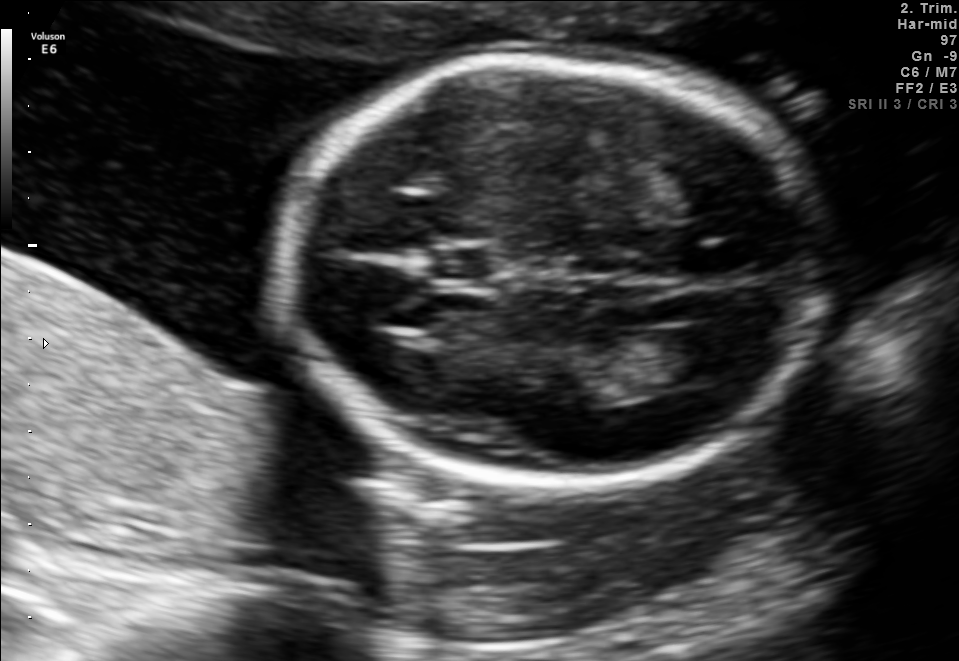
In this fetal brain, trans-ventricular plane, give the bounding box of the lateral ventricle.

[660,320,756,386]